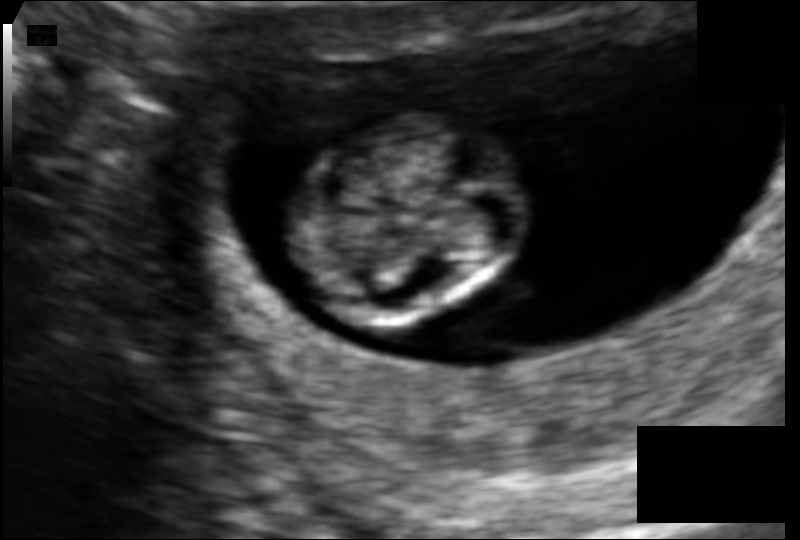
Estimate the fetal head circumference from this 2D ultrasound. Image width: 66.8 mm.

Head circumference: 59.4 mm.